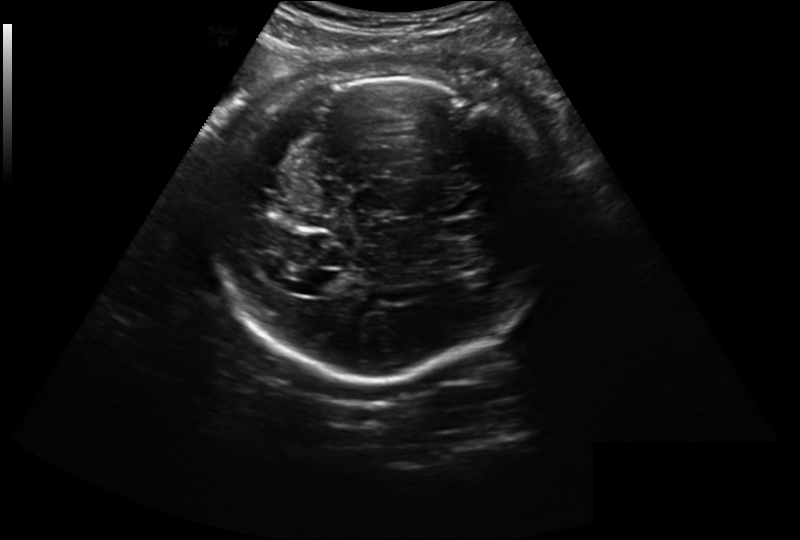
Fetal head ultrasound. Image width: 208.4 mm. Locate the lateral ventricle.

Lateral ventricle: [310,271,347,294]